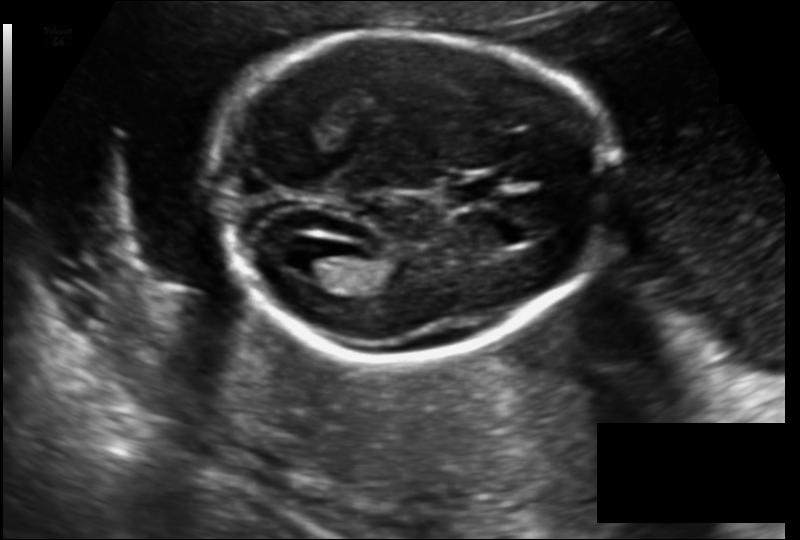
In this fetal head ultrasound, give bounding boxes for the head outline, cavum septum pellucidum (CSP), and lateral ventricle (LV), where visible. Image width: 113.3 mm.

Head: [214,32,610,361]
CSP: [445,175,496,208]
Lateral ventricle: [281,238,347,289]